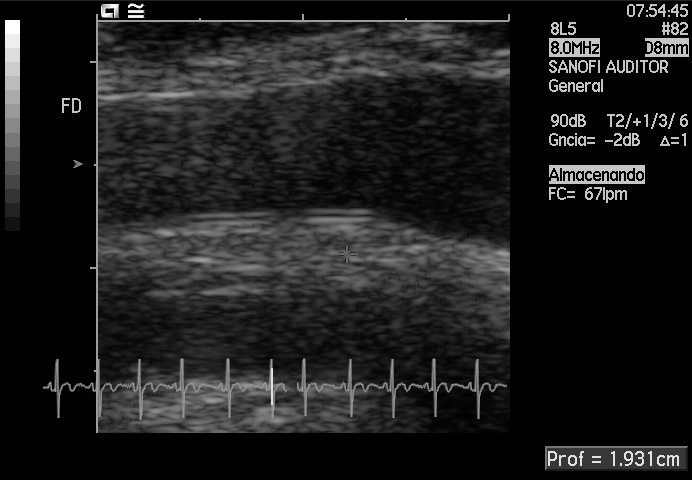
Classify this ultrasound image as one of these — fetal abdomen, fetal brain, fetal femur, fetal thorax, maternal cervix, or other. If it's fetal brain and one of the three standard brain planes (trans-thalamic, trans-cerebellum, trans-ventricular), name which.

Other